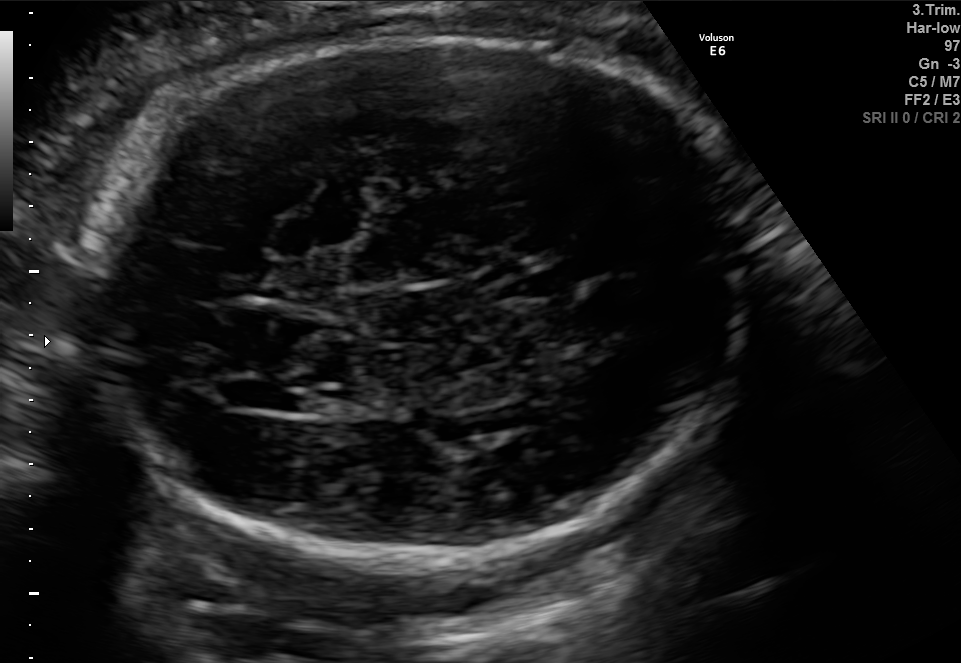
Fetal brain, trans-ventricular plane. Locate the fetal head and, if visible, the cavum septum pellucidum (CSP) and lateral ventricle (LV). Give bounding boxes as [x1,y1,x2,y2].

Head: [72,23,765,566]